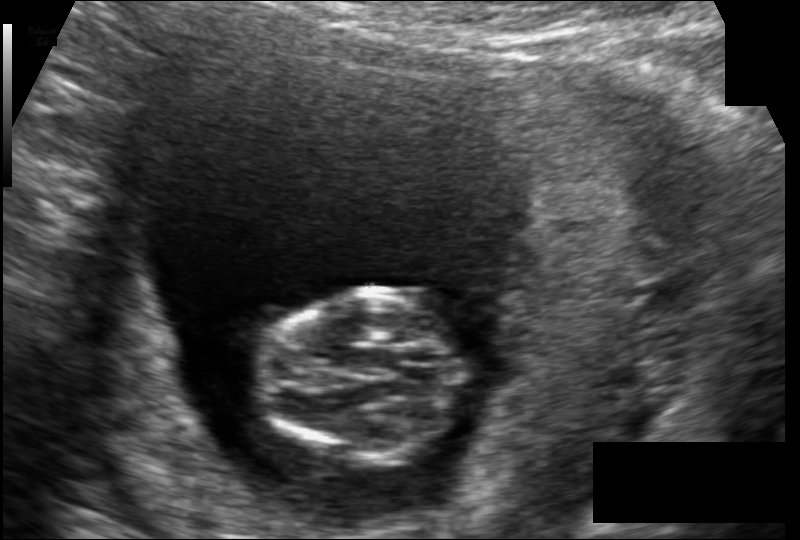
Estimate the fetal head circumference from this 2D ultrasound. Image width: 93.8 mm.

Head circumference: 74.0 mm.